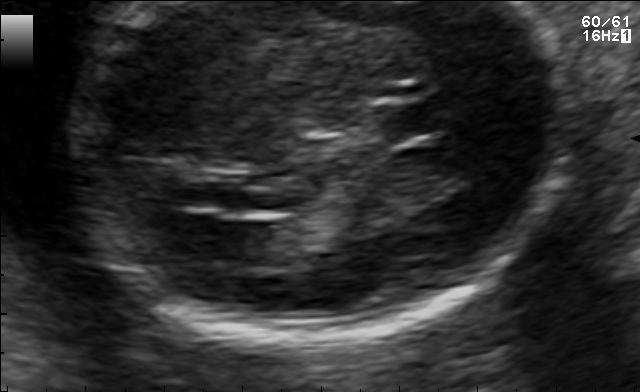
Fetal brain, trans-ventricular plane. Where is the lateral ventricle?

Lateral ventricle bounding box: [188,222,273,265]